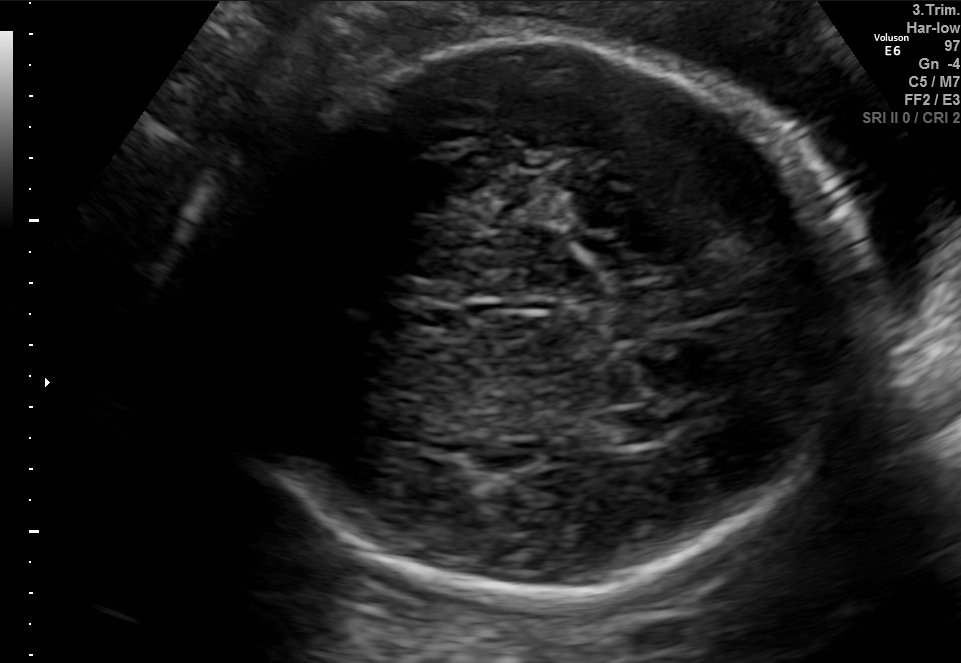
Fetal brain, trans-thalamic plane. Where is the cavum septum pellucidum?

CSP bounding box: [404,306,468,330]